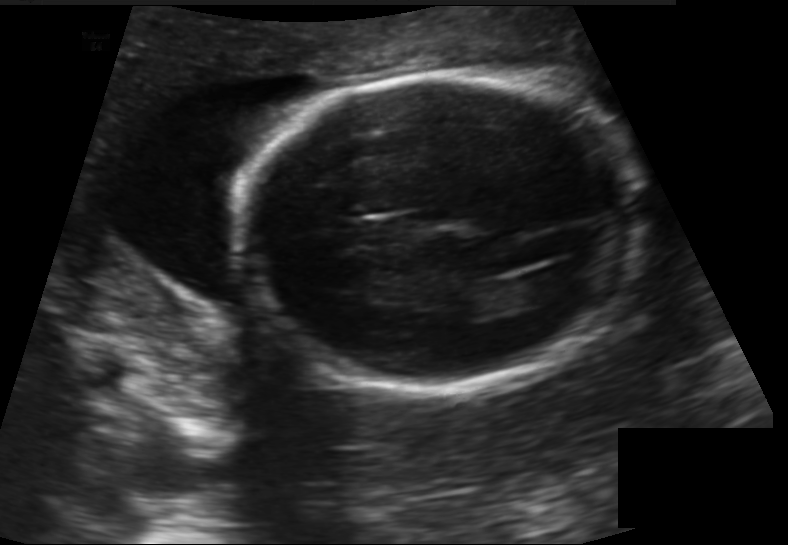
Fetal head ultrasound. Image width: 122.2 mm. Where is the fetal head?

Head bounding box: [237,73,633,387]